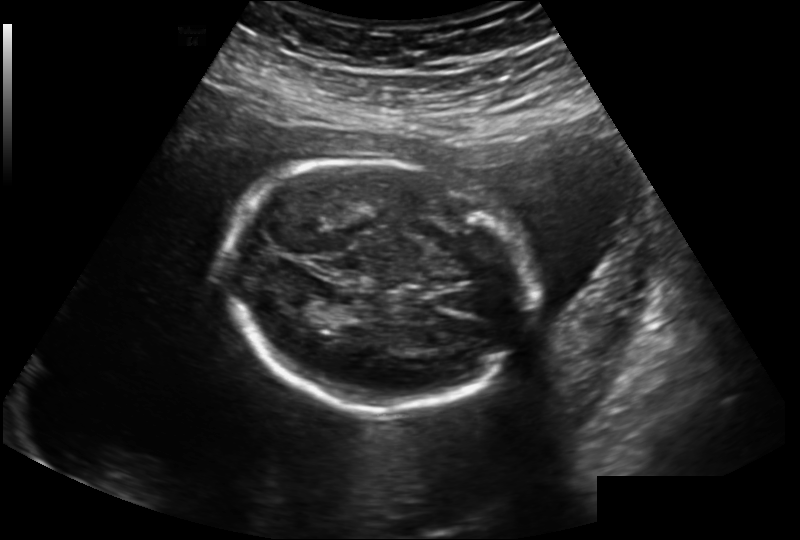
Fetal head ultrasound. Image width: 161.6 mm. Locate the fetal head.

Head: [223,160,531,409]